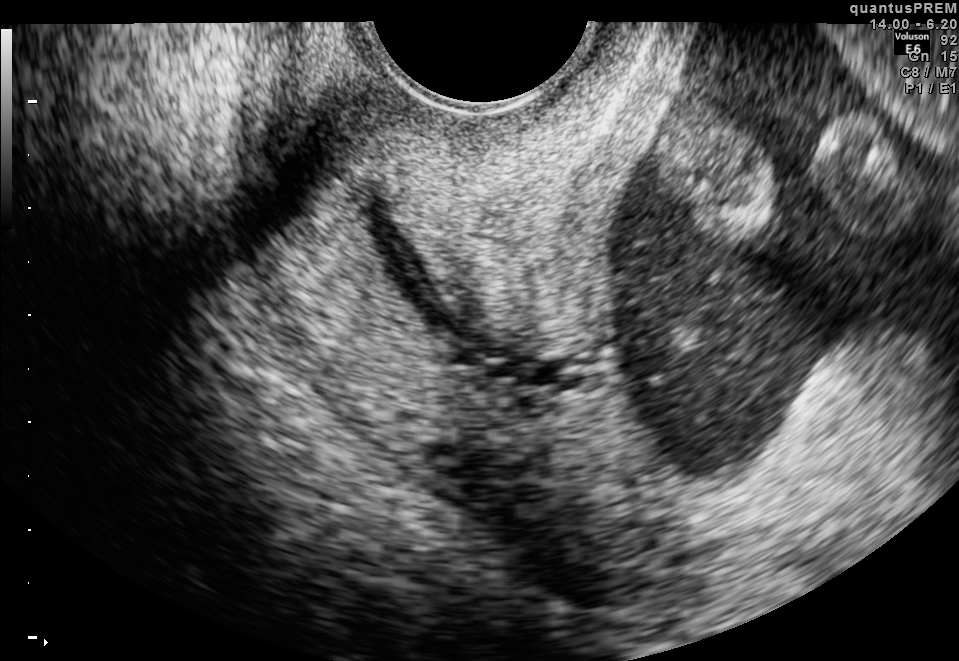
Identify the standard plane in this ultrasound image: fetal abdomen, fetal brain, fetal femur, fetal thorax, maternal cervix, or other. If it's fetal brain and one of the three standard brain planes (trans-thalamic, trans-cerebellum, trans-ventricular), name which.

Maternal cervix